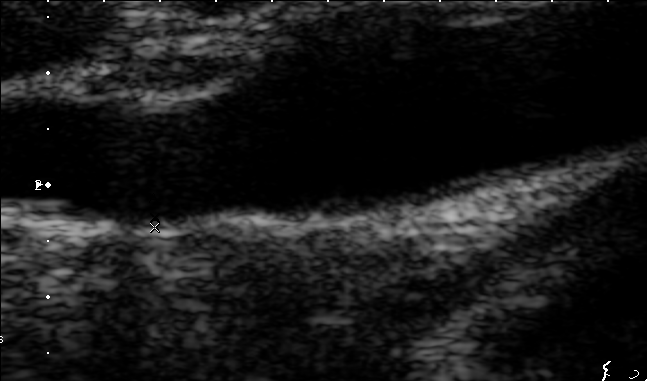
Classify this ultrasound image as one of these — fetal abdomen, fetal brain, fetal femur, fetal thorax, maternal cervix, or other. If it's fetal brain and one of the three standard brain planes (trans-thalamic, trans-cerebellum, trans-ventricular), name which.

Other